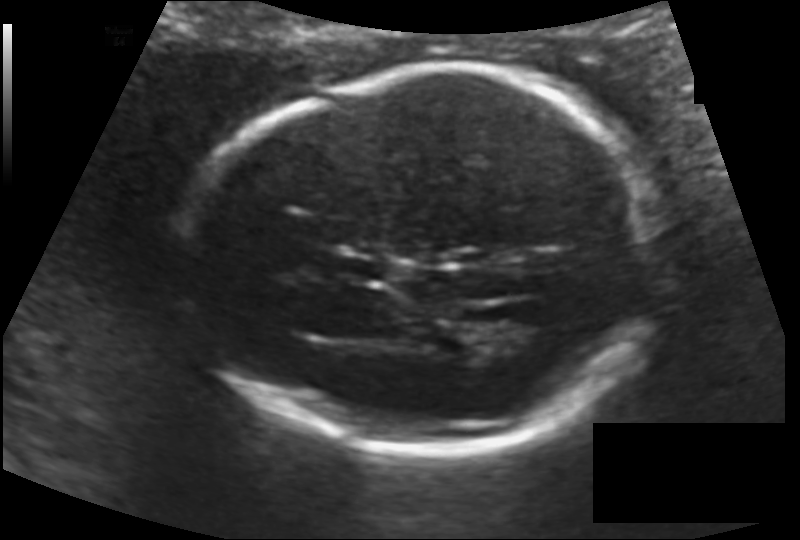
Fetal head ultrasound. Image width: 102.3 mm. Give [x1,y1,x2,y2] bounding boxes for each visible structure among: fetal head, CSP, LV.

Head: [189,67,661,453]
CSP: [331,251,391,286]
Lateral ventricle: [483,308,552,359]